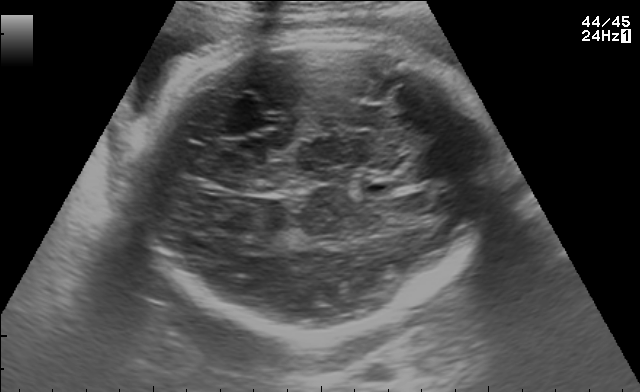
Fetal brain, trans-thalamic plane. Where is the fetal head?

Head bounding box: [125,37,489,333]